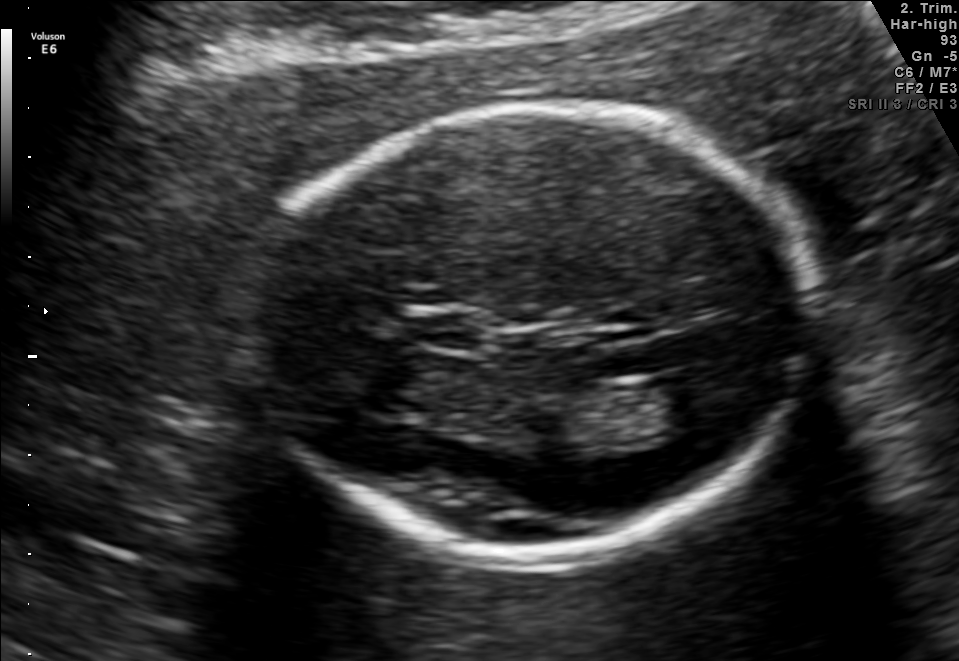
Fetal brain, trans-thalamic plane. Where is the fetal head?

Head bounding box: [253,105,810,550]